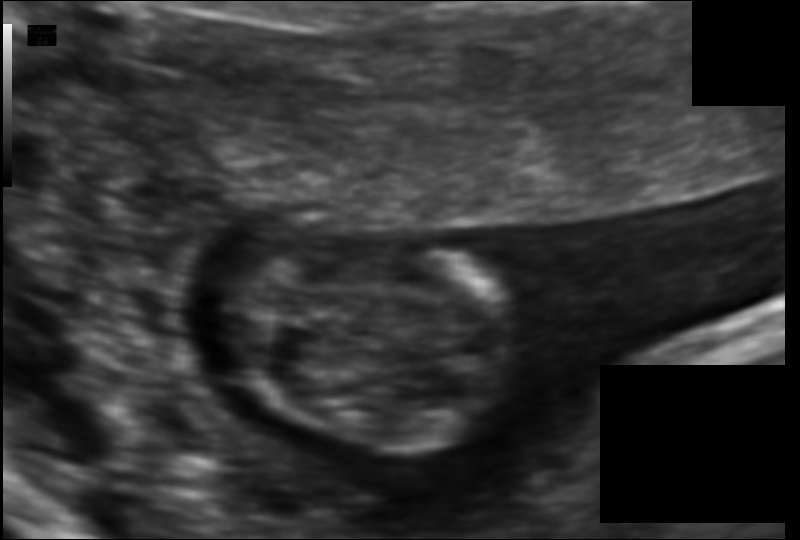
Fetal head ultrasound. Image width: 62.1 mm. Locate the fetal head and, if visible, the cavum septum pellucidum (CSP) and lateral ventricle (LV). Give bounding boxes as [x1,y1,x2,y2].

Head: [224,243,523,448]